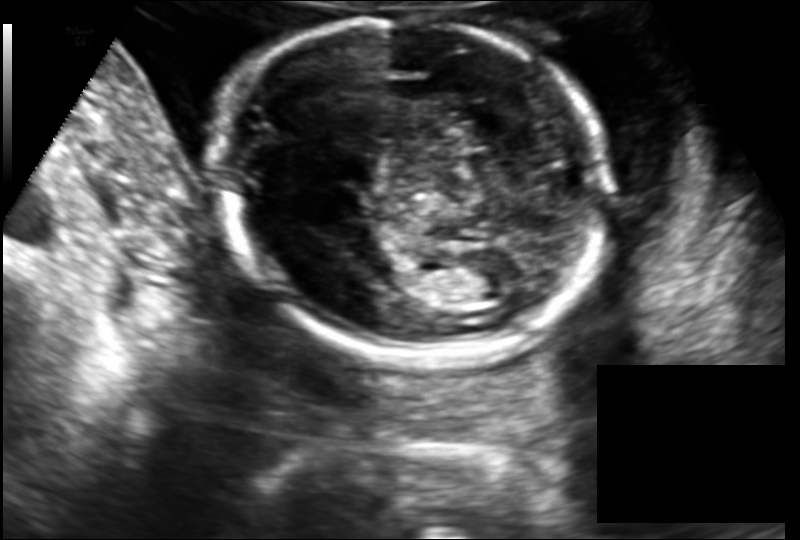
Fetal head ultrasound. Image width: 119.1 mm. Locate the fetal head.

Head: [214,20,607,361]